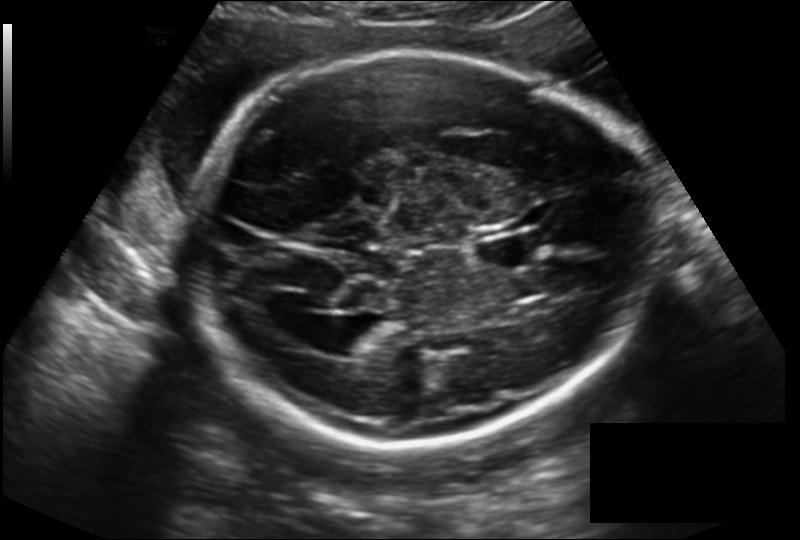
In this fetal head ultrasound, give bounding boxes for the head outline, cavum septum pellucidum (CSP), and lateral ventricle (LV), where visible. Image width: 155.0 mm.

Head: [187,51,648,446]
CSP: [473,225,546,277]
Lateral ventricle: [313,313,385,360]